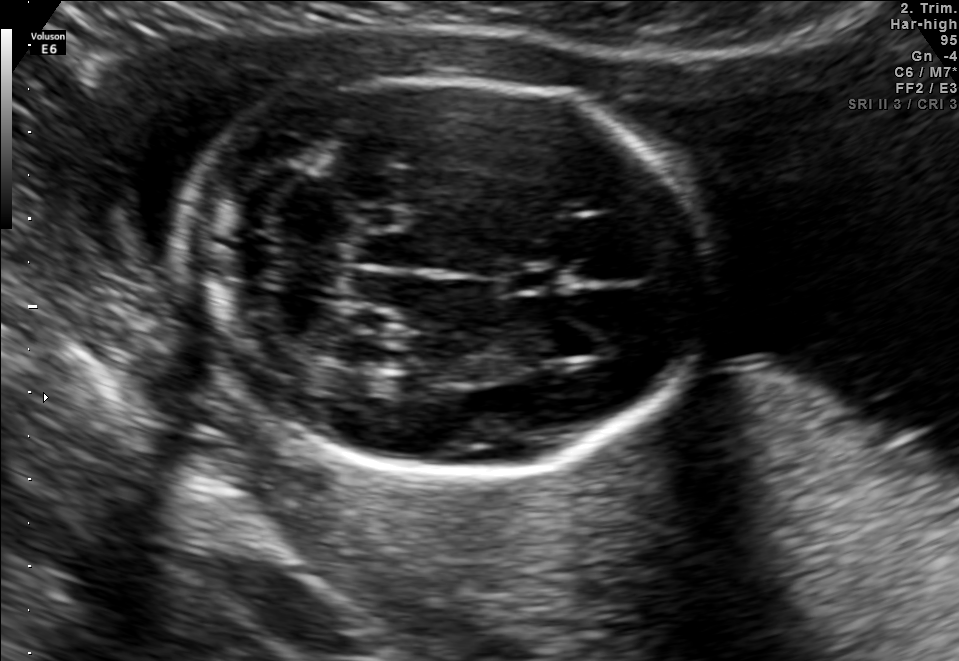
In this fetal brain, trans-cerebellum plane, give the bounding box of the fetal head.

[184,78,711,477]